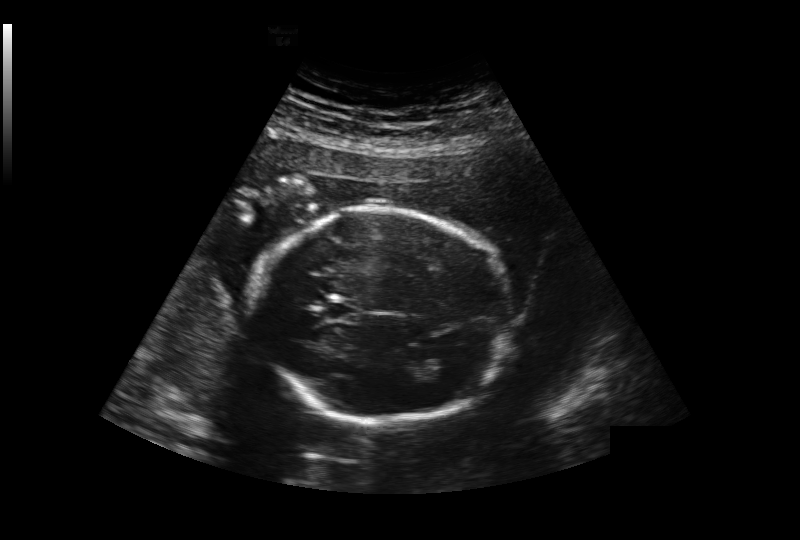
Fetal head ultrasound. Image width: 191.2 mm. Where is the cavum septum pellucidum?

CSP bounding box: [327,302,358,321]